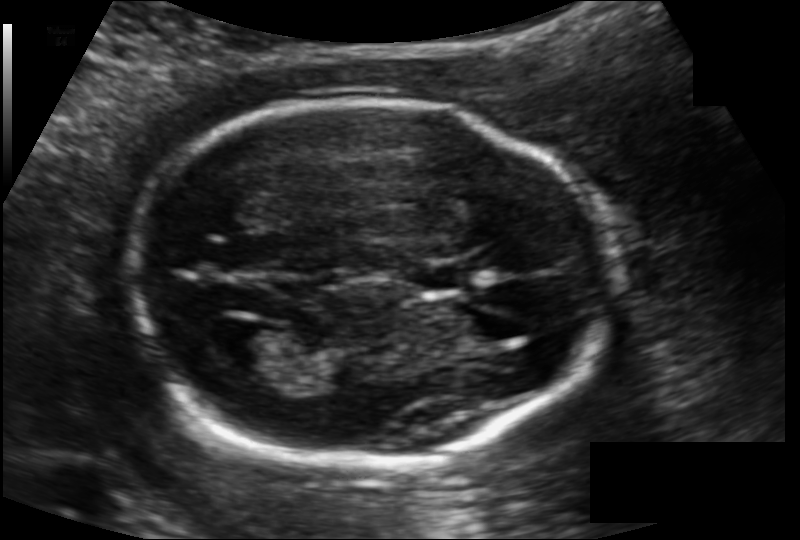
Fetal head ultrasound. Image width: 96.5 mm. Where is the cavum septum pellucidum?

CSP bounding box: [416,261,468,292]